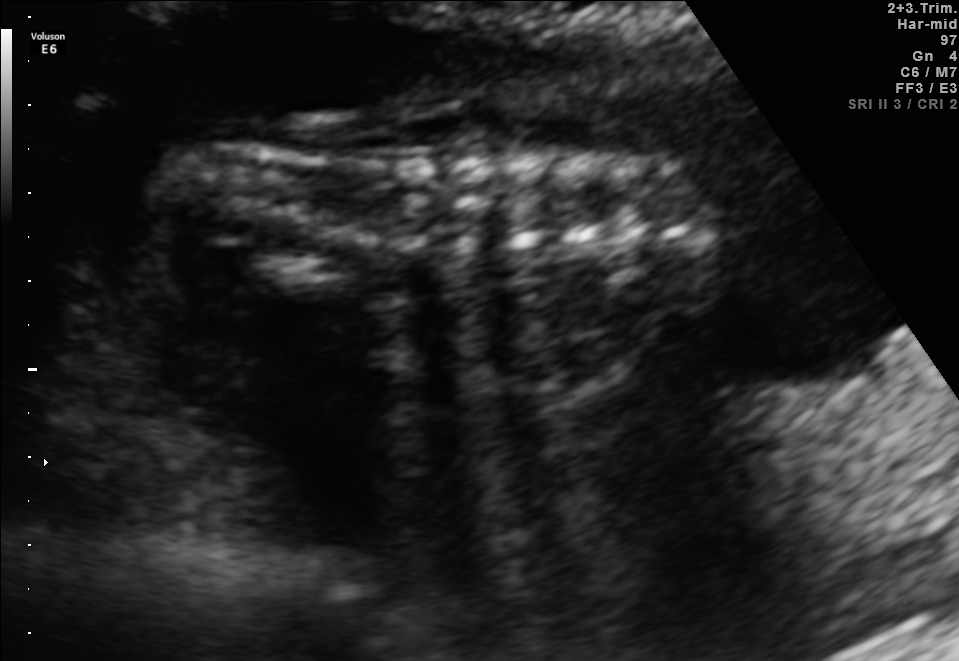
Identify the standard plane in this ultrasound image: fetal abdomen, fetal brain, fetal femur, fetal thorax, maternal cervix, or other. If it's fetal brain and one of the three standard brain planes (trans-thalamic, trans-cerebellum, trans-ventricular), name which.

Other